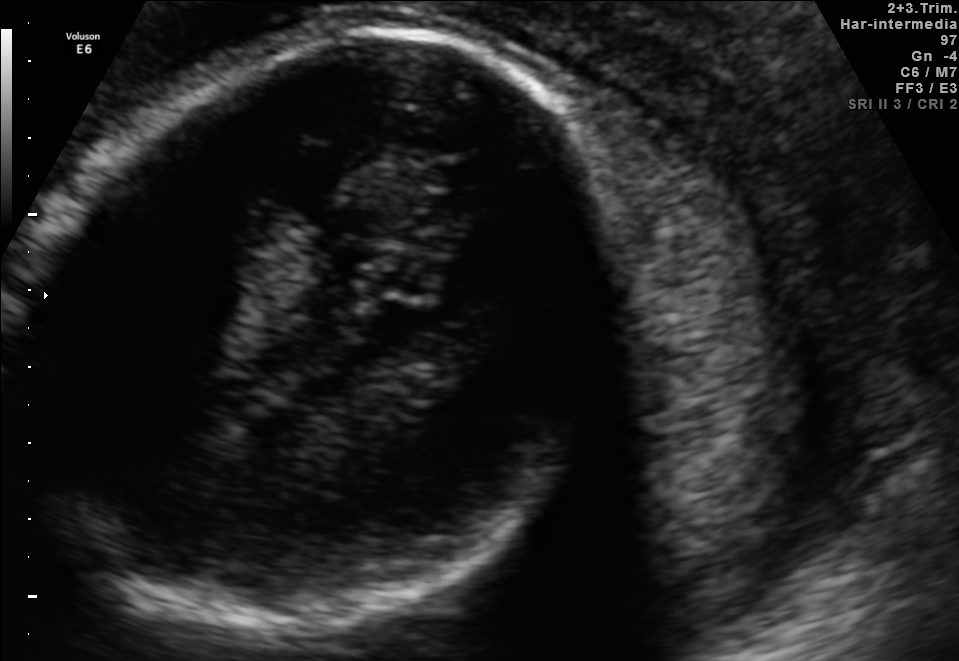
Which standard ultrasound plane is shown: fetal abdomen, fetal brain, fetal femur, fetal thorax, maternal cervix, or other? If it's fetal brain and one of the three standard brain planes (trans-thalamic, trans-cerebellum, trans-ventricular), name which.

Fetal brain